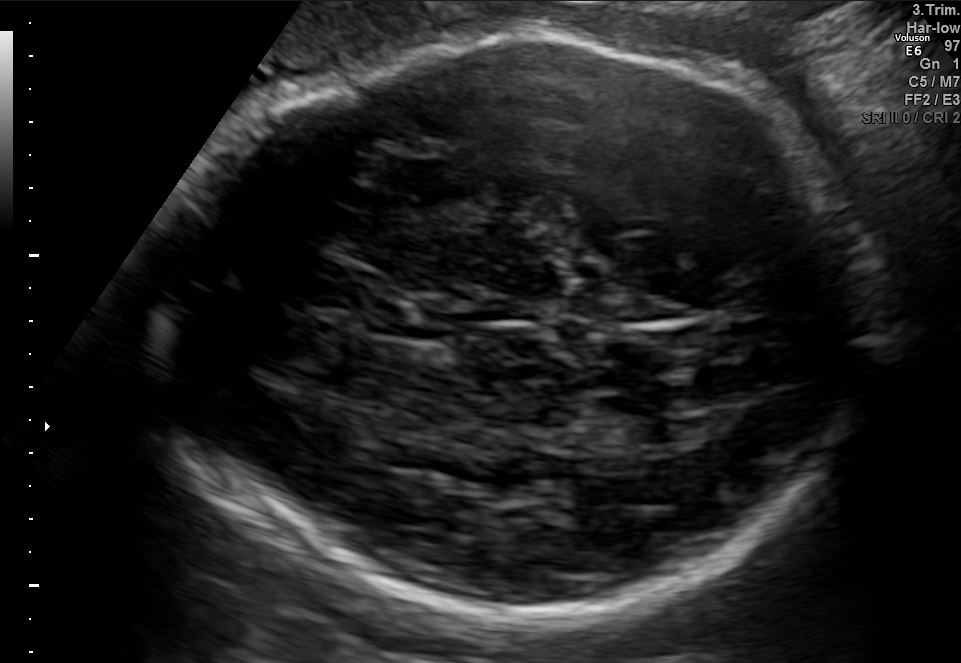
Fetal brain, trans-thalamic plane. Give [x1,y1,x2,y2] bounding boxes for each visible structure among: fetal head, CSP, LV.

Head: [150,33,875,616]